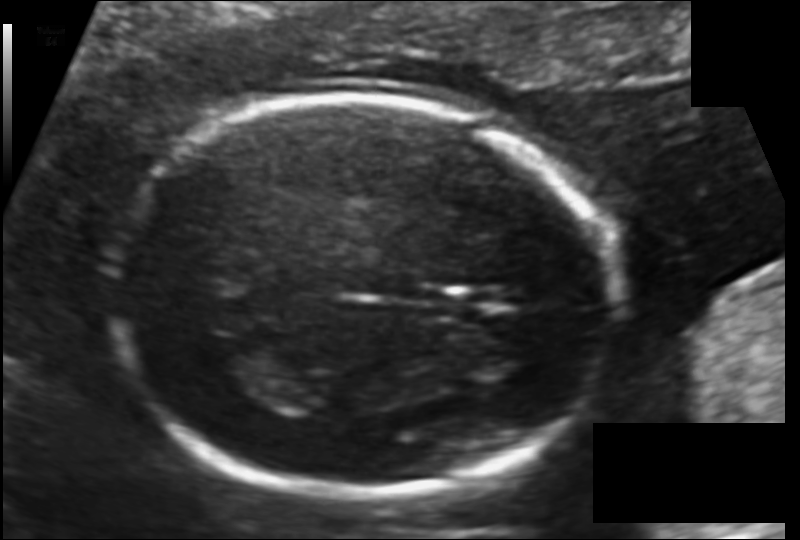
Fetal head ultrasound. Image width: 92.9 mm. Where is the fetal head?

Head bounding box: [107,96,616,494]